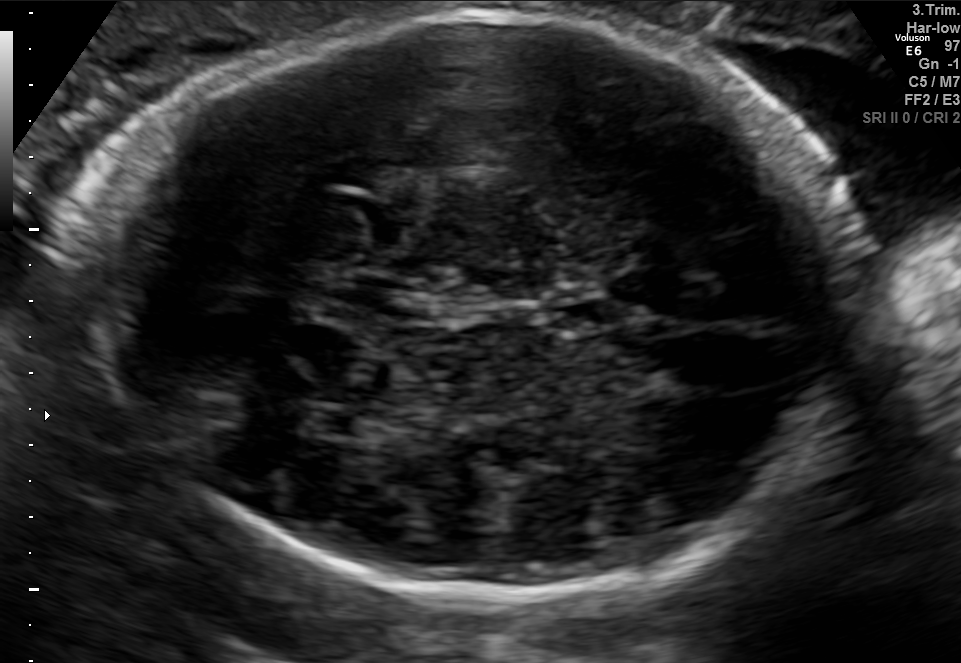
Fetal brain, trans-thalamic plane. Where is the lateral ventricle?

Lateral ventricle bounding box: [298,401,381,441]